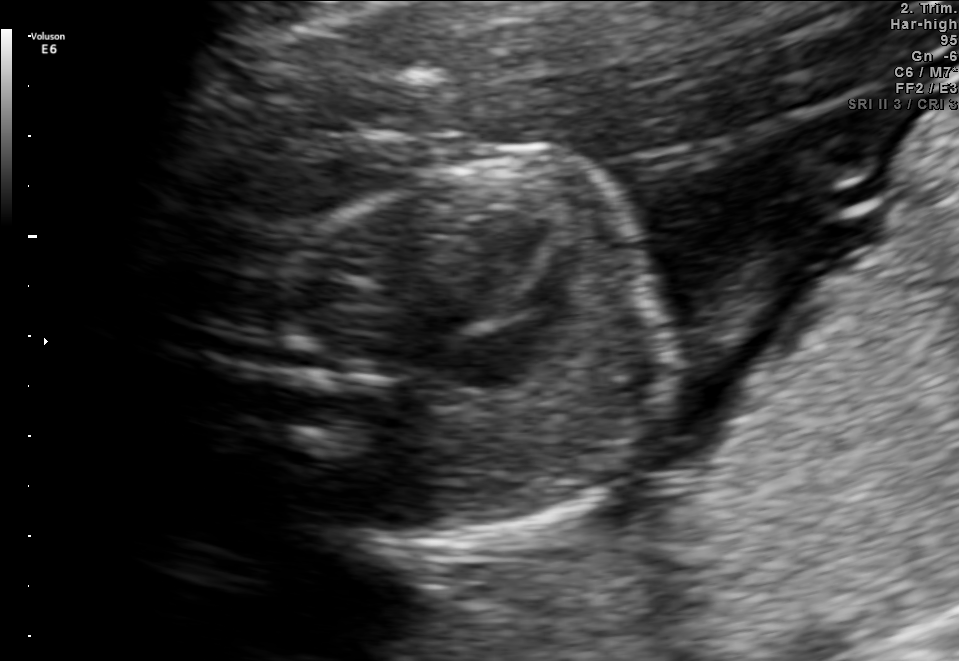
Which standard ultrasound plane is shown: fetal abdomen, fetal brain, fetal femur, fetal thorax, maternal cervix, or other? If it's fetal brain and one of the three standard brain planes (trans-thalamic, trans-cerebellum, trans-ventricular), name which.

Fetal thorax